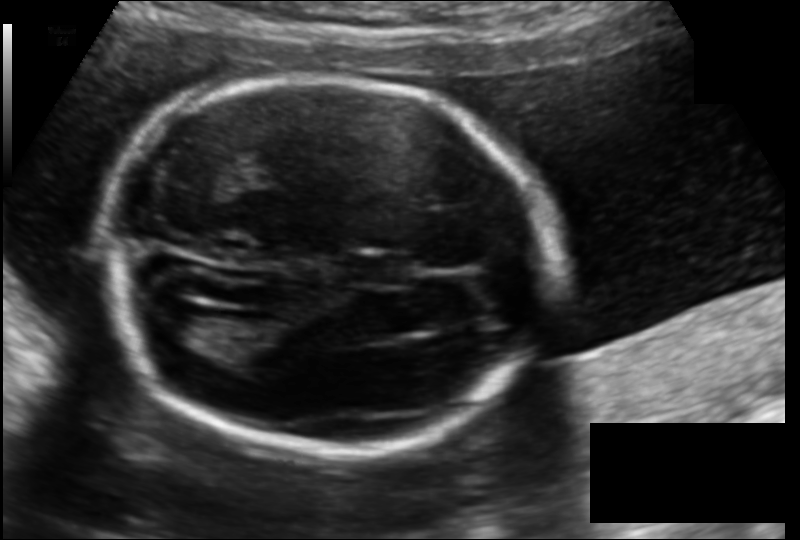
What is the fetal head circumference? Image width is 107.8 mm.

180.9 mm